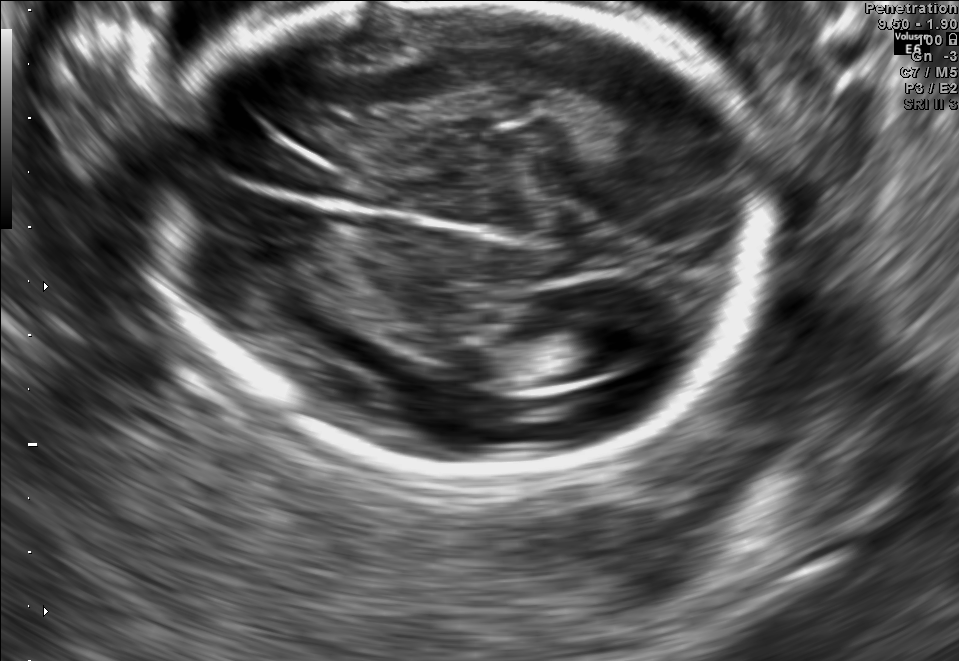
Fetal brain, trans-ventricular plane. Where is the lateral ventricle?

Lateral ventricle bounding box: [554,306,652,382]